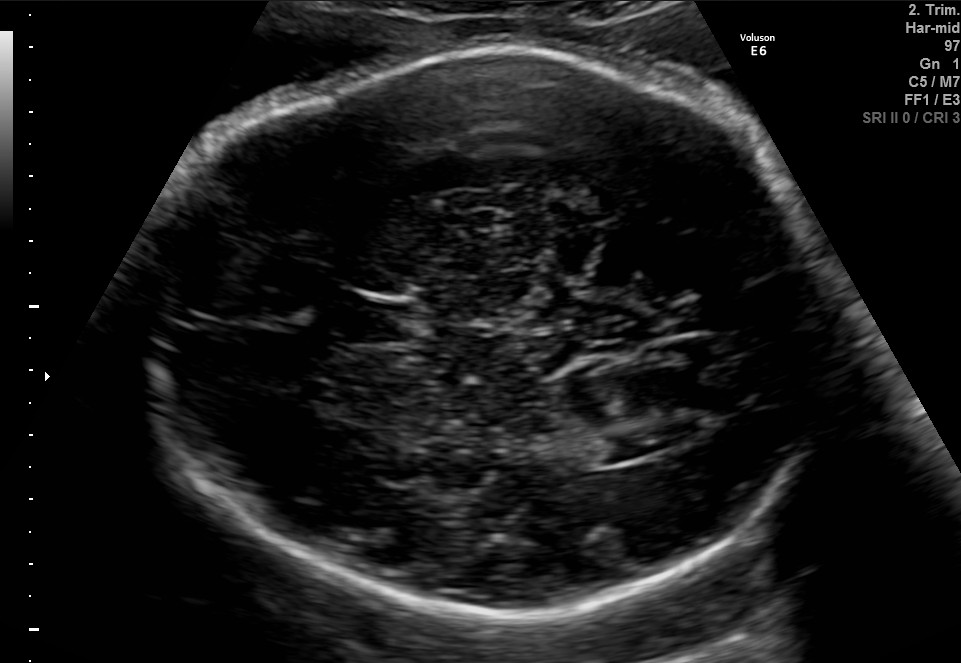
In this fetal brain, trans-ventricular plane, give the bounding box of the lateral ventricle.

[600,427,664,463]